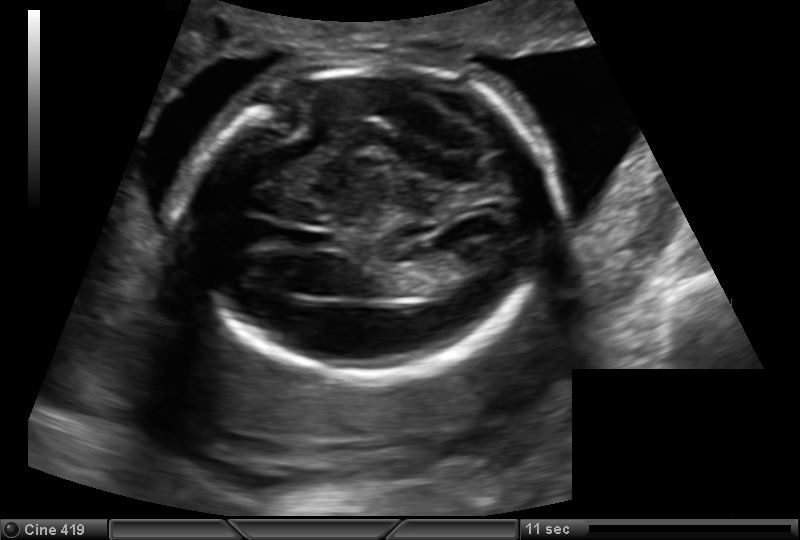
Fetal head ultrasound. Image width: 122.2 mm. Locate the fetal head.

Head: [191,62,547,373]